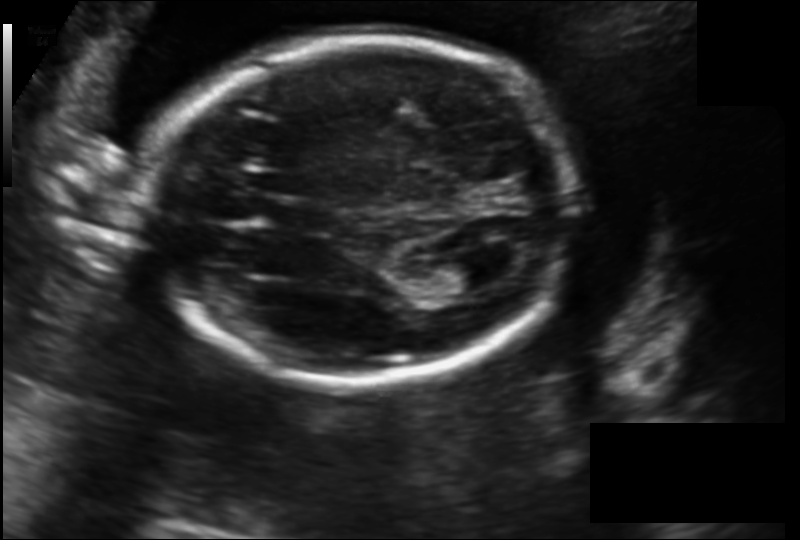
Fetal head ultrasound. Image width: 121.4 mm. Where is the lateral ventricle?

Lateral ventricle bounding box: [431,250,506,299]